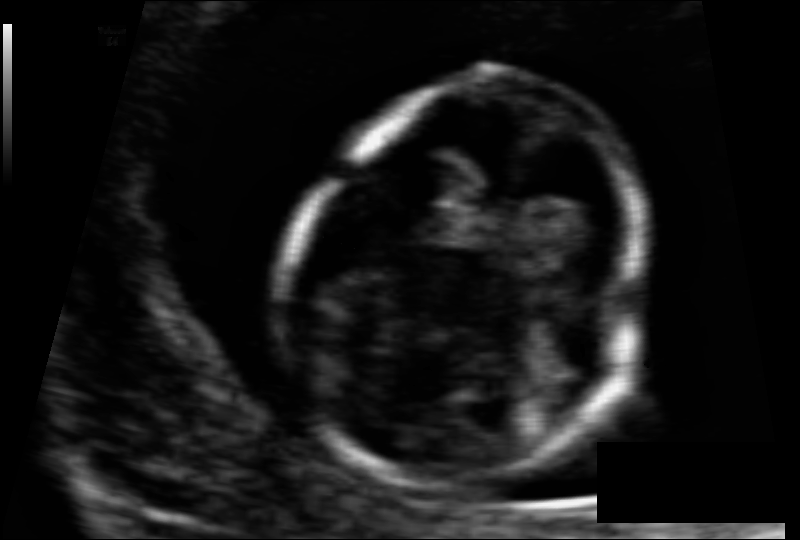
In this fetal head ultrasound, give bounding boxes for the head outline, cavum septum pellucidum (CSP), and lateral ventricle (LV), where visible. Image width: 50.2 mm.

Head: [288,77,649,481]